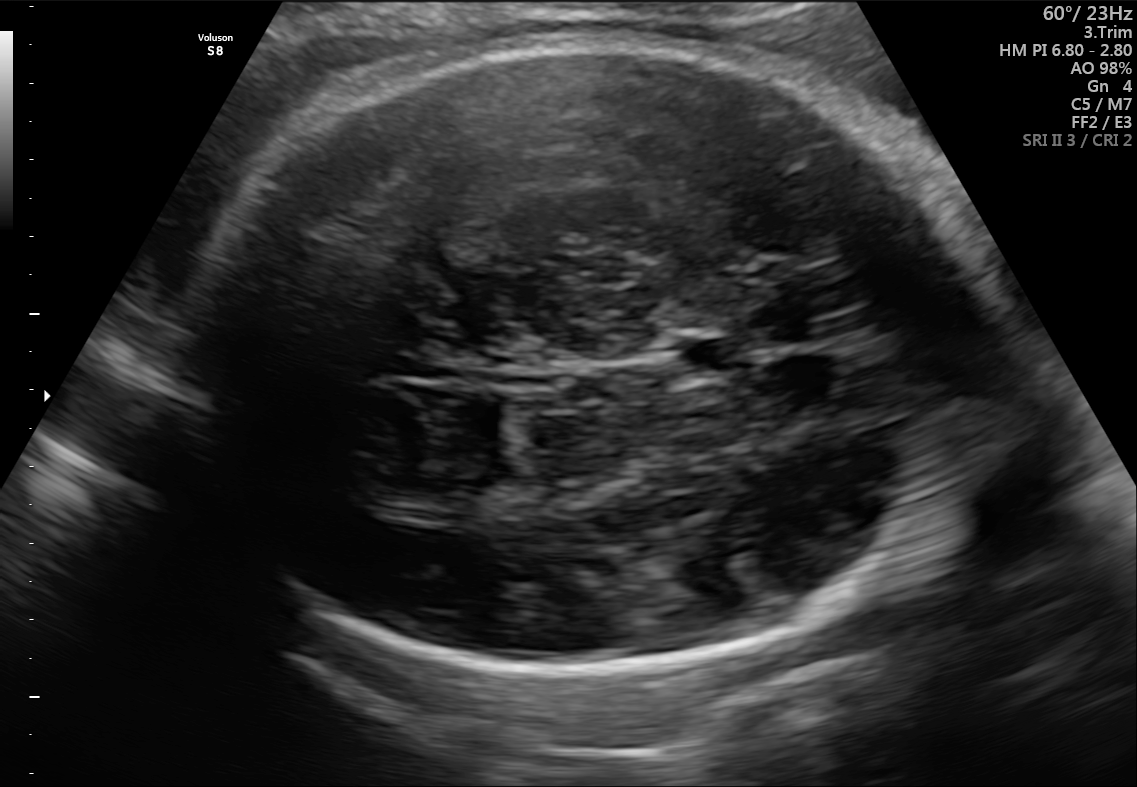
Fetal brain, trans-thalamic plane. Give [x1,y1,x2,y2] bounding boxes for each visible structure among: fetal head, CSP, LV.

Head: [194,40,992,685]
CSP: [674,334,747,379]